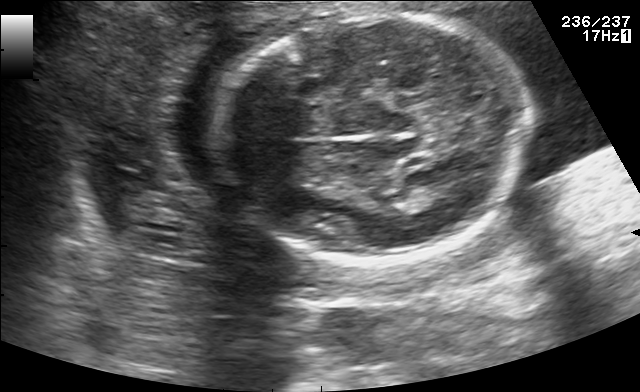
This is a 2D ultrasound frame. Does it show fetal abdomen, fetal brain, fetal femur, fetal thorax, maternal cervix, or other? If it's fetal brain and one of the three standard brain planes (trans-thalamic, trans-cerebellum, trans-ventricular), name which.

Fetal brain (trans-thalamic plane)